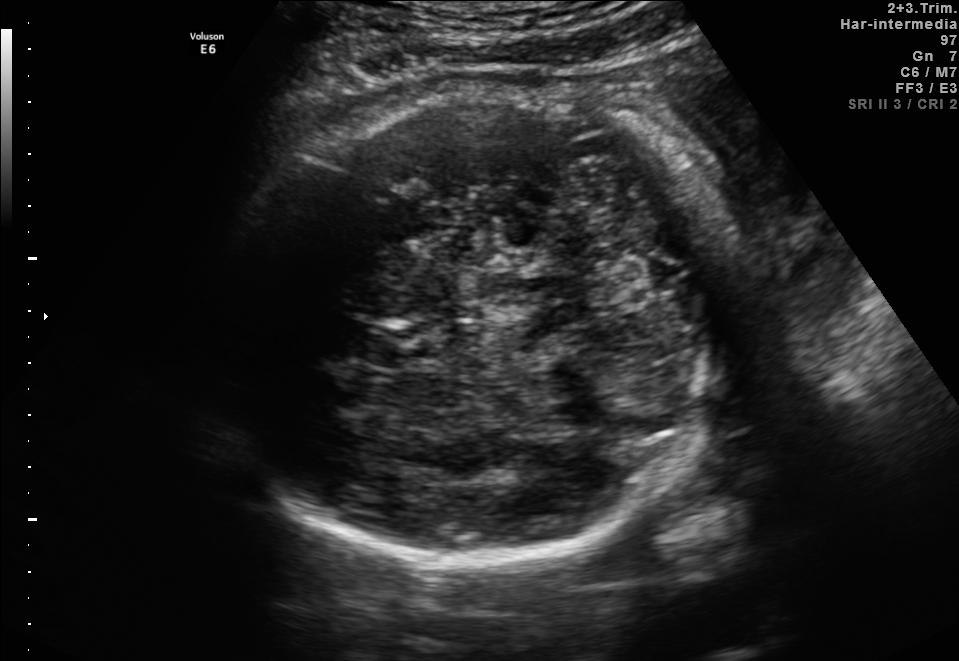
Fetal brain, trans-thalamic plane. Give [x1,y1,x2,y2] bounding boxes for each visible structure among: fetal head, CSP, LV.

Head: [207,90,730,563]